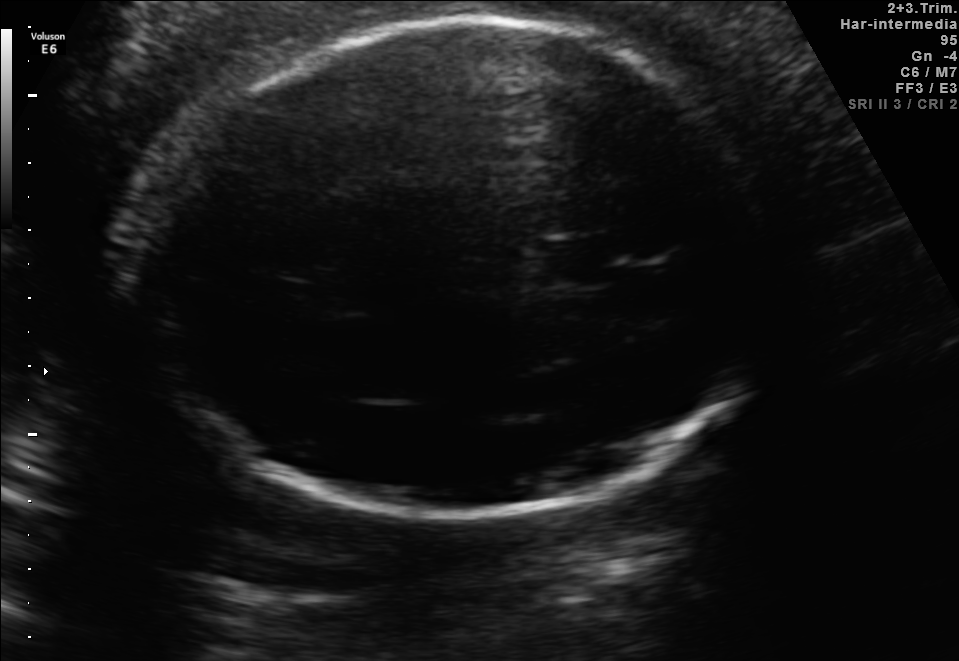
Fetal brain, trans-thalamic plane. Locate the cavum septum pellucidum.

CSP: [536,237,608,285]